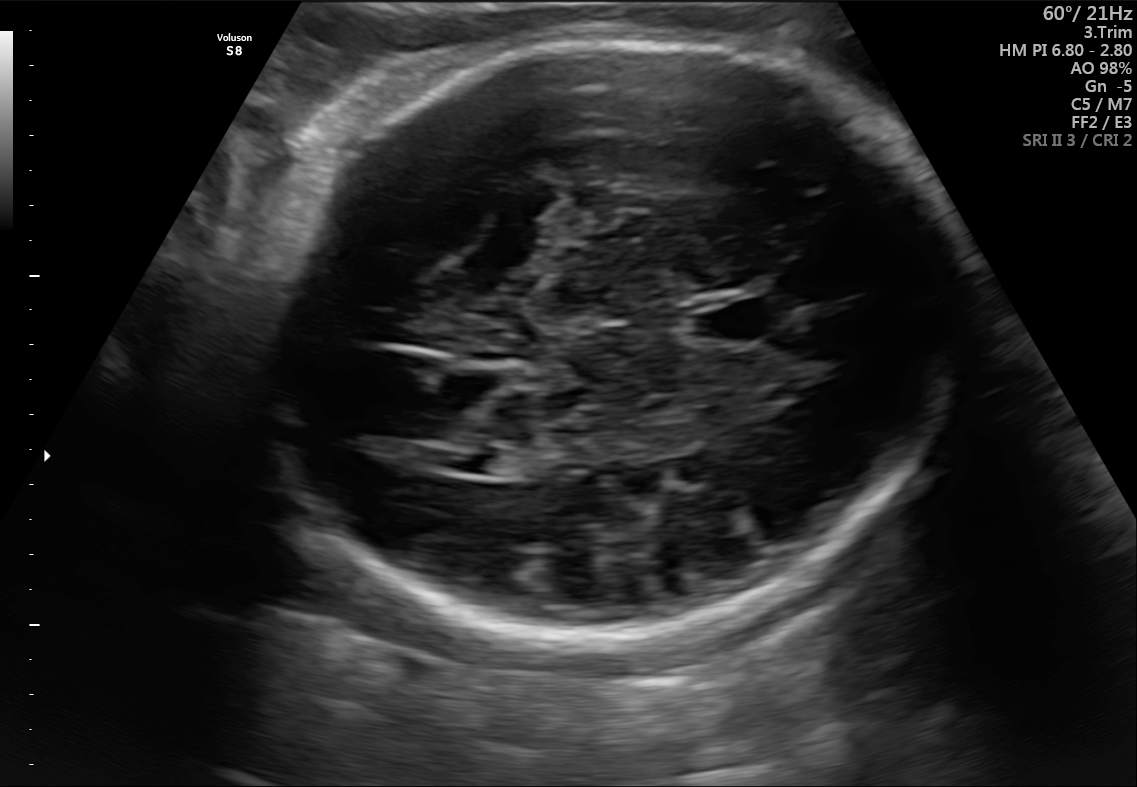
In this fetal brain, trans-ventricular plane, give the bounding box of the fetal head.

[245,35,982,645]